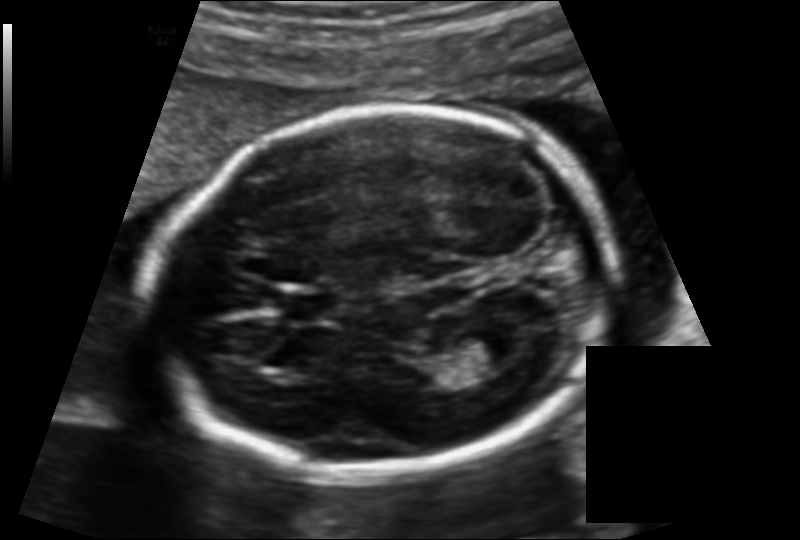
What is the fetal head circumference? Image width is 104.7 mm.

175.3 mm